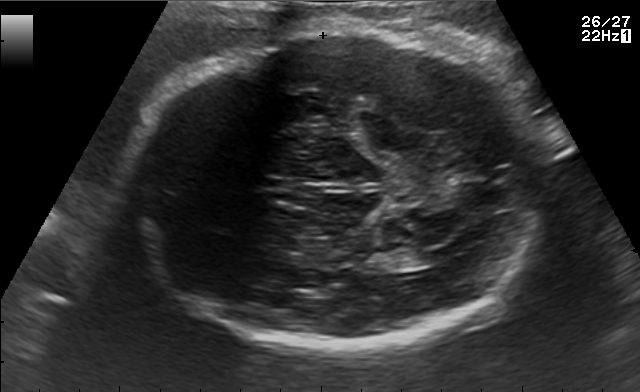
Fetal brain, trans-ventricular plane. Locate the fetal head and, if visible, the cavum septum pellucidum (CSP) and lateral ventricle (LV). Give bounding boxes as [x1,y1,x2,y2].

Head: [125,28,554,354]
CSP: [263,174,322,197]